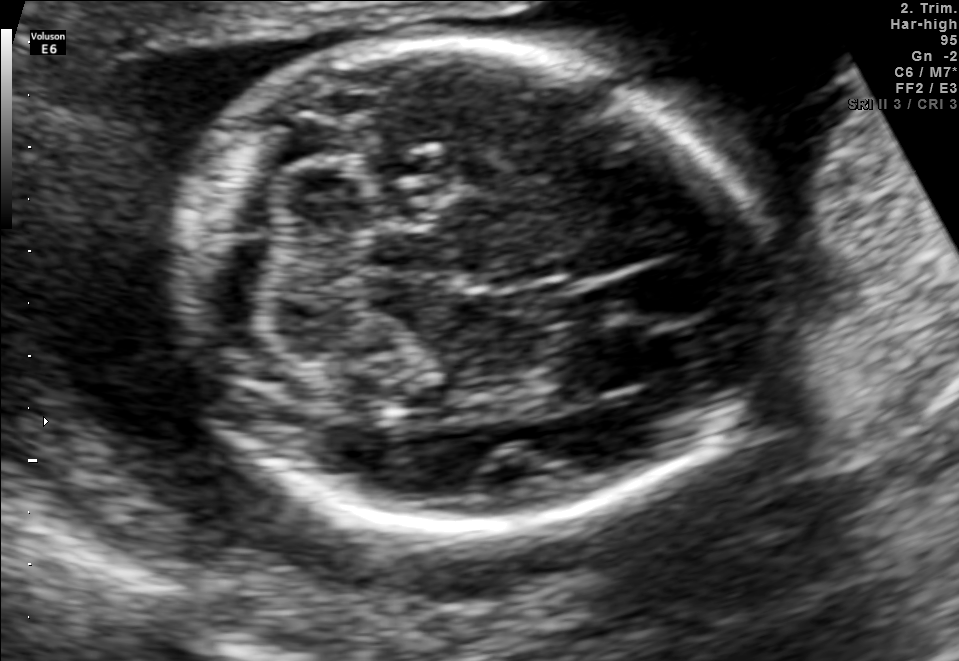
Fetal brain, trans-cerebellum plane. Where is the fetal head?

Head bounding box: [183,41,770,532]